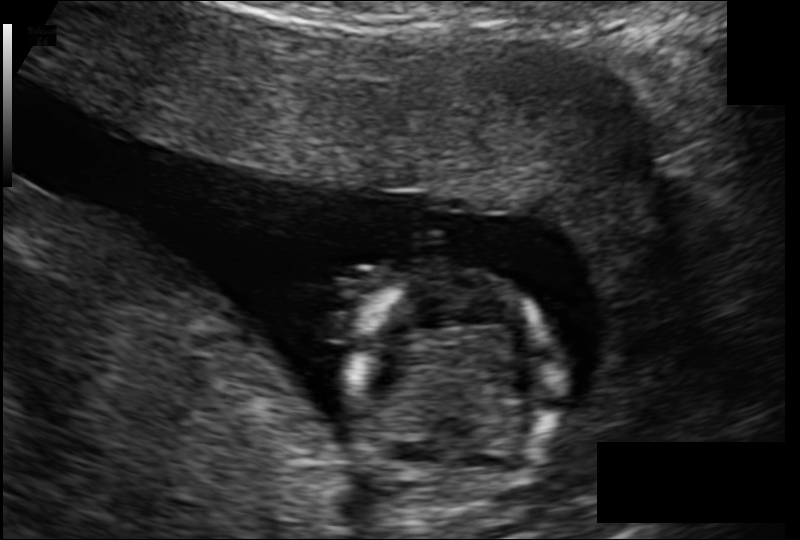
Fetal head ultrasound. Image width: 98.6 mm. Where is the fetal head?

Head bounding box: [344,270,560,511]